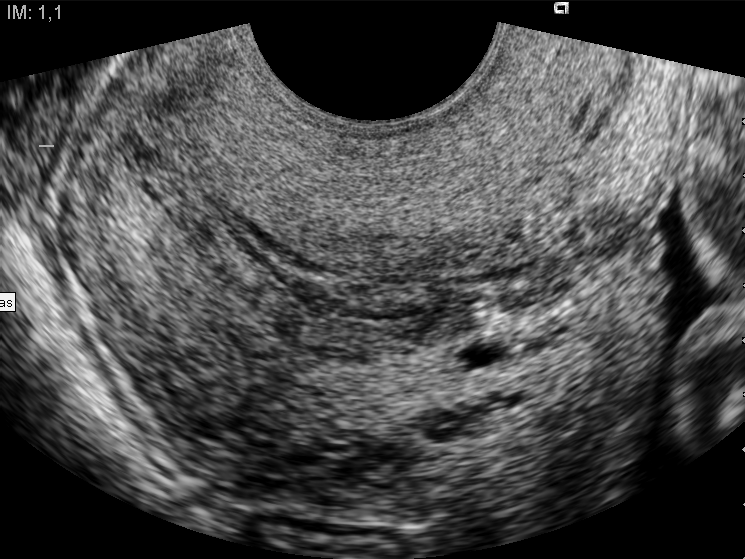
This is a 2D ultrasound frame. Does it show fetal abdomen, fetal brain, fetal femur, fetal thorax, maternal cervix, or other? If it's fetal brain and one of the three standard brain planes (trans-thalamic, trans-cerebellum, trans-ventricular), name which.

Maternal cervix